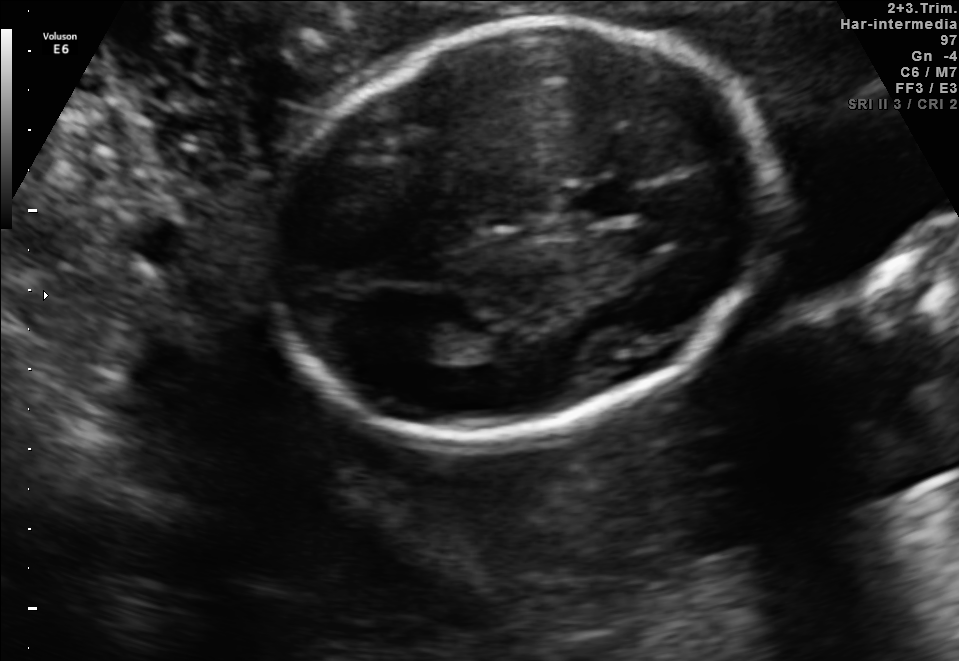
Fetal brain, trans-thalamic plane. Locate the fetal head.

Head: [272,23,767,438]